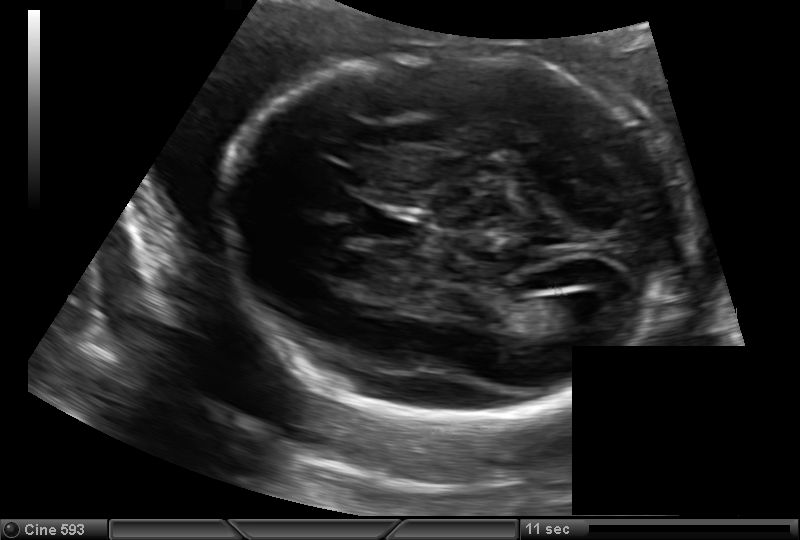
In this fetal head ultrasound, give the bounding box of the cavum septum pellucidum. Image width: 115.2 mm.

[366,207,431,247]